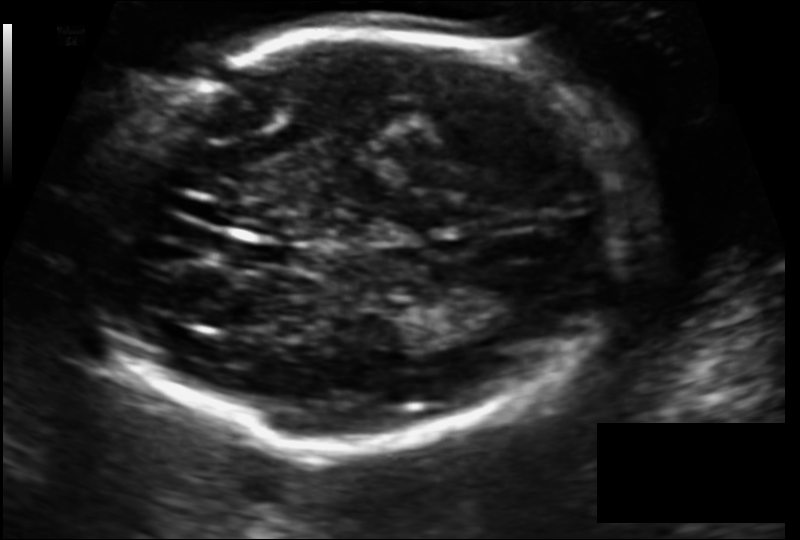
Estimate the fetal head circumference from this 2D ultrasound. Image width: 98.9 mm.

Head circumference: 191.9 mm.